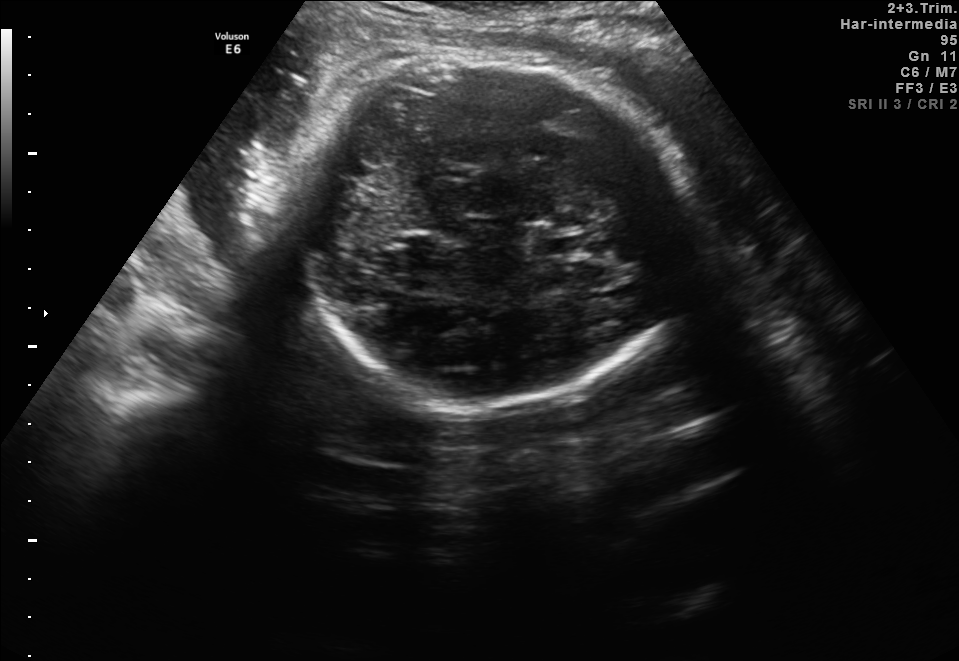
In this fetal brain, trans-thalamic plane, give bounding boxes for the head outline, cavum septum pellucidum (CSP), and lateral ventricle (LV), where visible.

Head: [296,57,695,402]
CSP: [532,233,590,257]